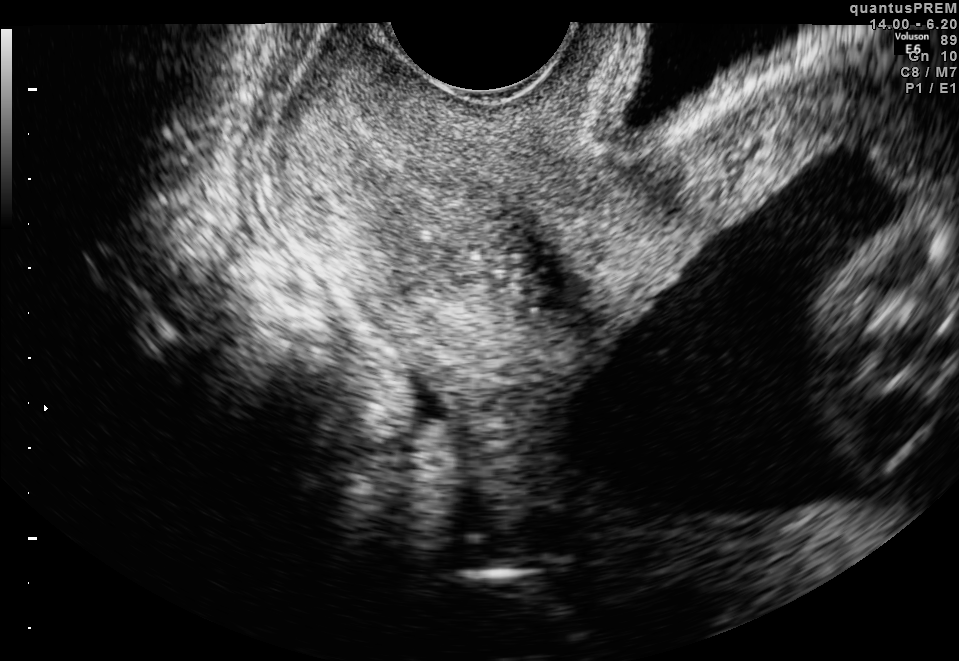
This is a 2D ultrasound frame. Does it show fetal abdomen, fetal brain, fetal femur, fetal thorax, maternal cervix, or other? If it's fetal brain and one of the three standard brain planes (trans-thalamic, trans-cerebellum, trans-ventricular), name which.

Maternal cervix